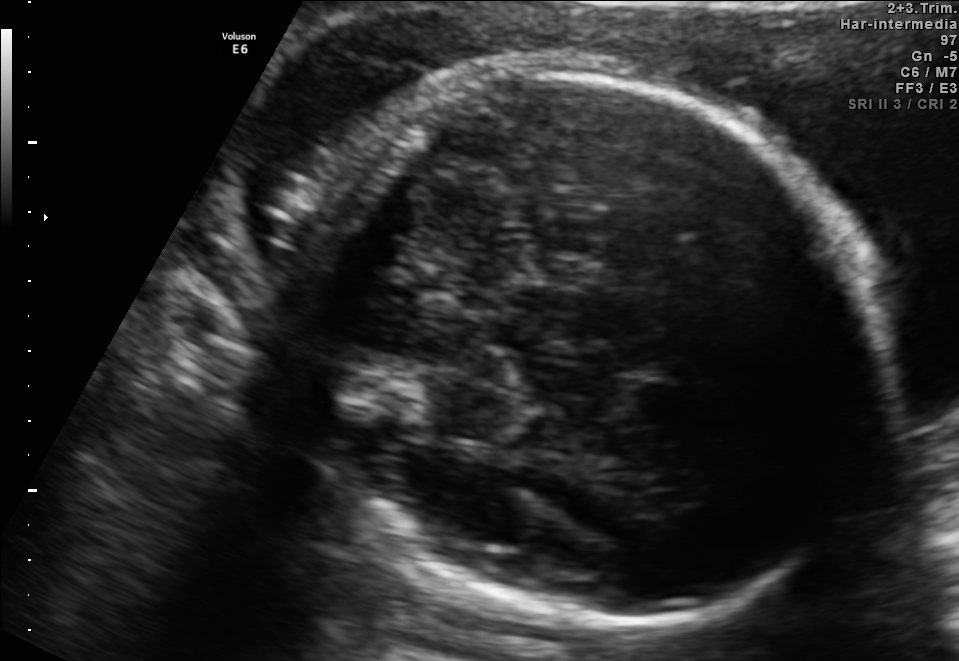
In this fetal brain, trans-thalamic plane, give the bounding box of the fetal head.

[293,62,882,627]